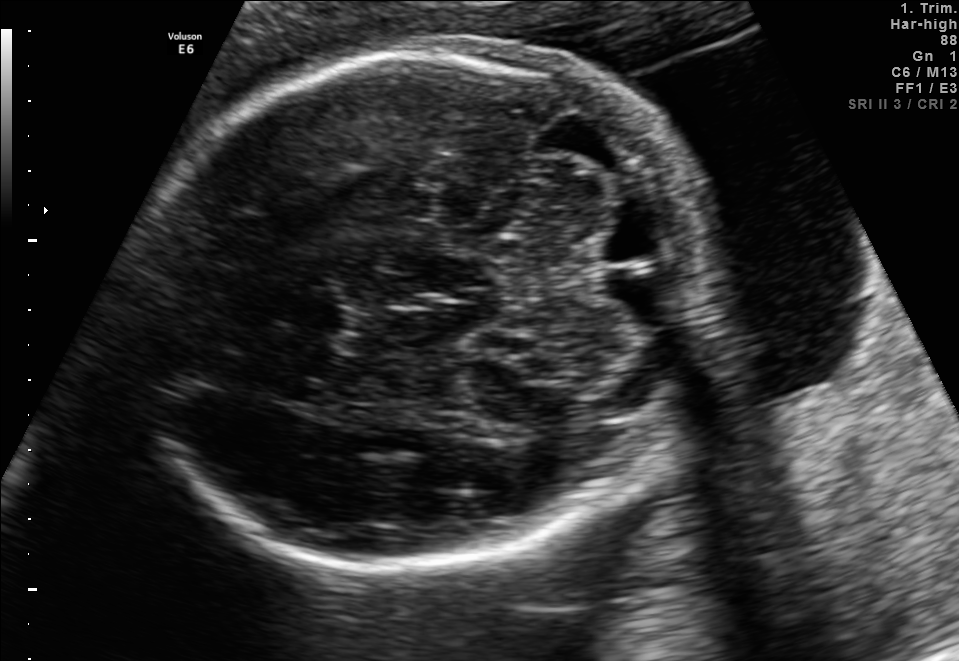
In this fetal brain, trans-cerebellum plane, give bounding boxes for the head outline, cavum septum pellucidum (CSP), and lateral ventricle (LV), where visible.

Head: [128,43,717,566]